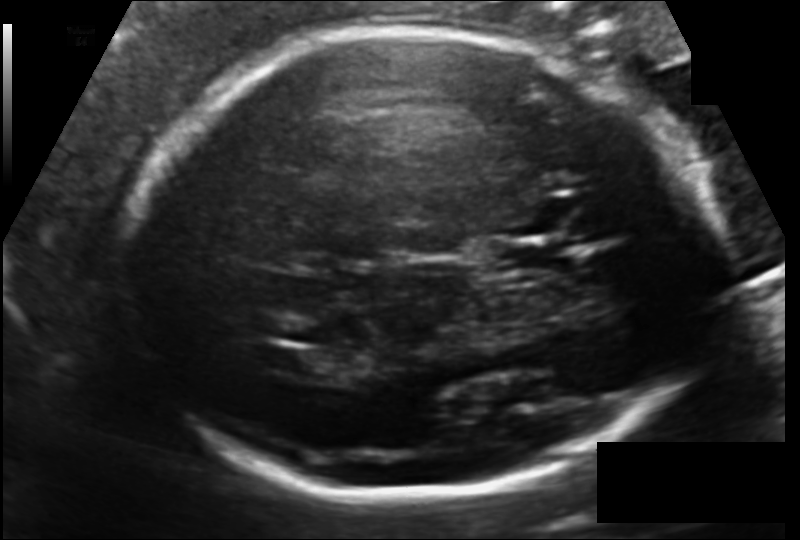
Fetal head ultrasound. Image width: 106.4 mm. Where is the cavum septum pellucidum?

CSP bounding box: [485,234,572,276]